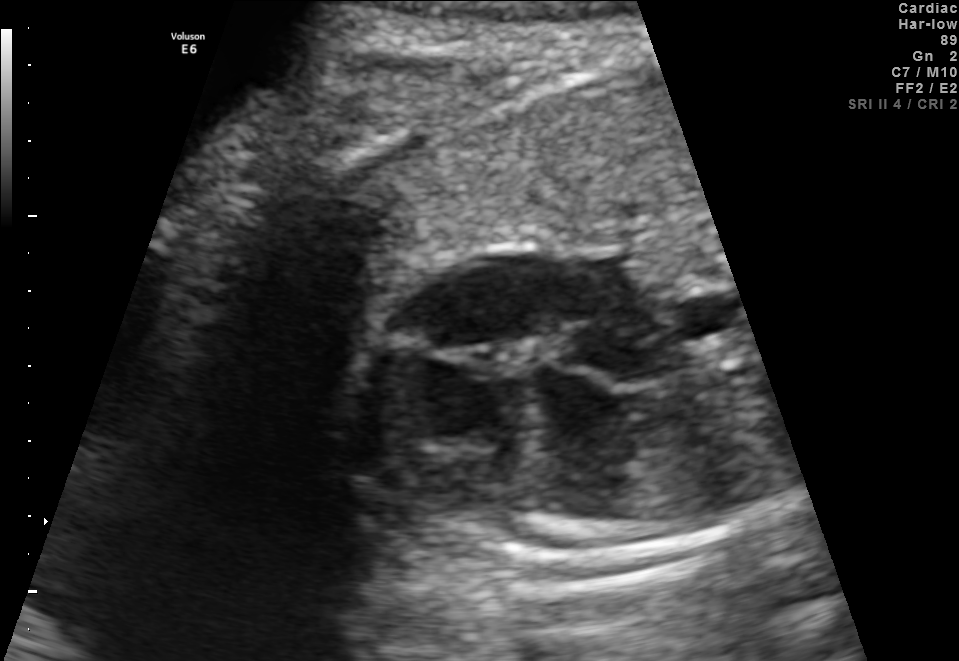
This is a 2D ultrasound frame. Does it show fetal abdomen, fetal brain, fetal femur, fetal thorax, maternal cervix, or other? If it's fetal brain and one of the three standard brain planes (trans-thalamic, trans-cerebellum, trans-ventricular), name which.

Fetal thorax